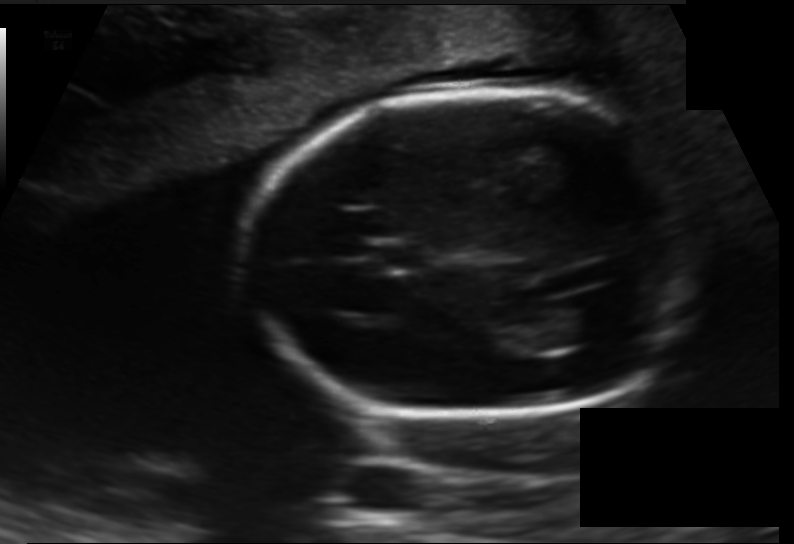
Fetal head ultrasound. Image width: 109.8 mm. Locate the lateral ventricle.

Lateral ventricle: [532,300,608,353]